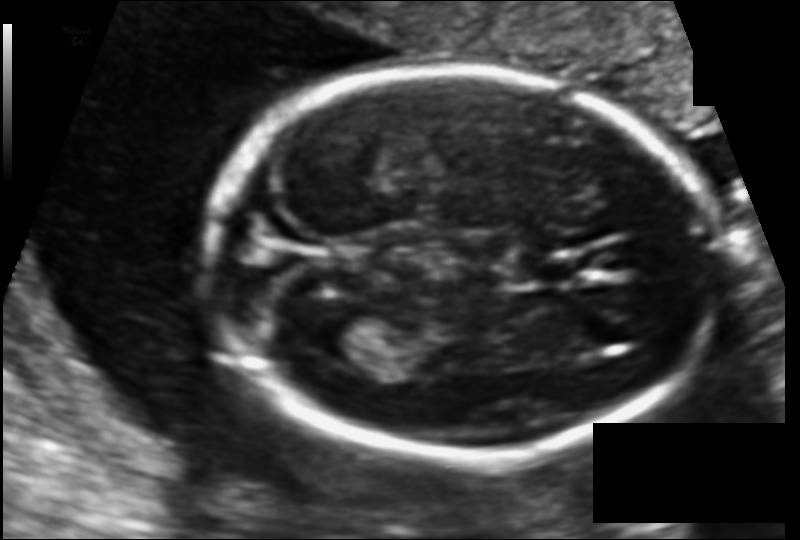
Estimate the fetal head circumference from this 2D ultrasound.

Head circumference: 155.8 mm (image width 86.7 mm).